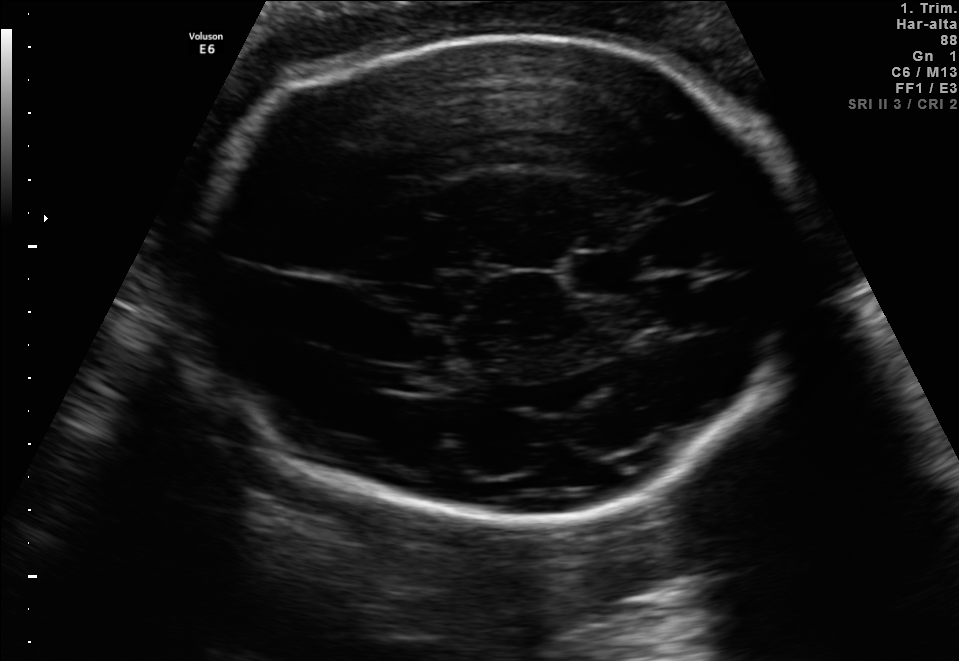
Fetal brain, trans-thalamic plane. Where is the fetal head?

Head bounding box: [193,33,804,518]